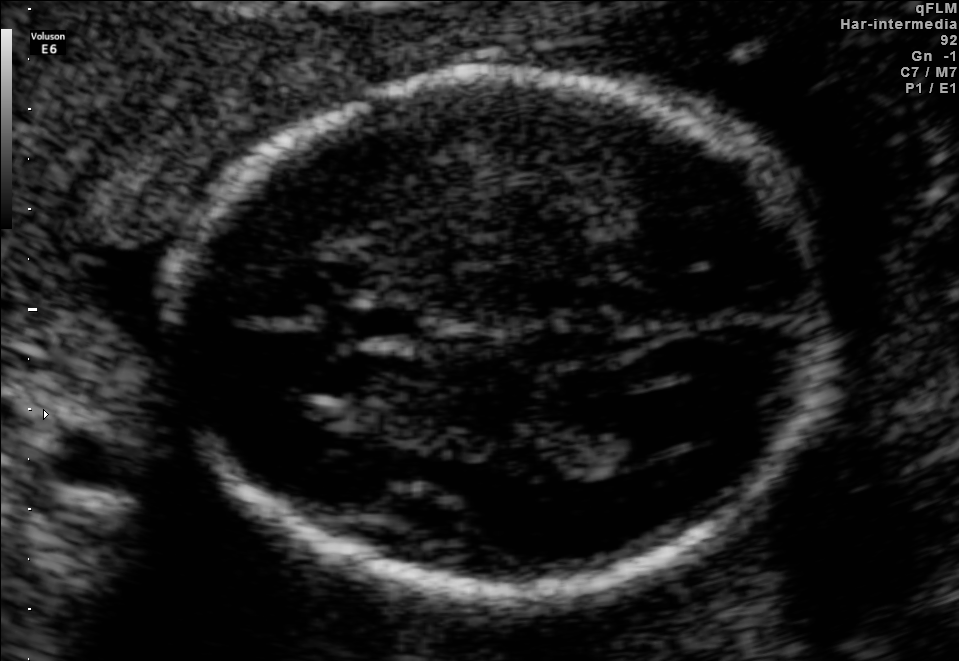
Fetal brain, trans-ventricular plane. Locate the fetal head.

Head: [153,63,852,604]